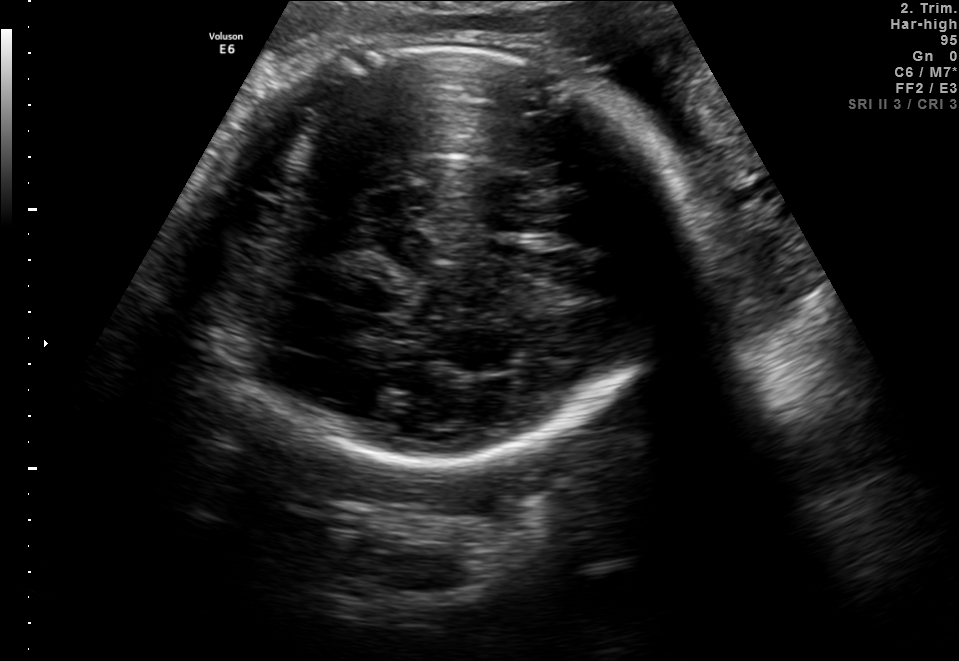
Fetal brain, trans-thalamic plane. Locate the fetal head.

Head: [179,43,674,464]